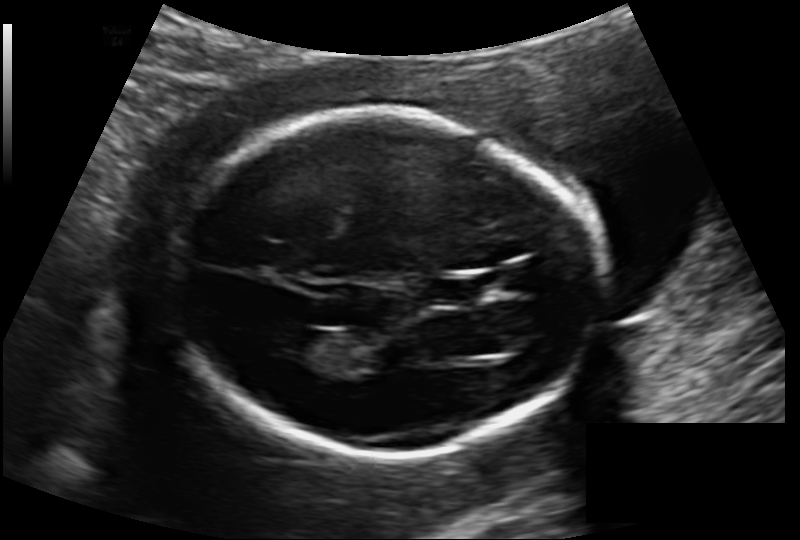
In this fetal head ultrasound, give bounding boxes for the head outline, cavum septum pellucidum (CSP), and lateral ventricle (LV), where visible. Image width: 106.3 mm.

Head: [174,110,601,457]
CSP: [433,276,480,305]
Lateral ventricle: [265,322,331,366]